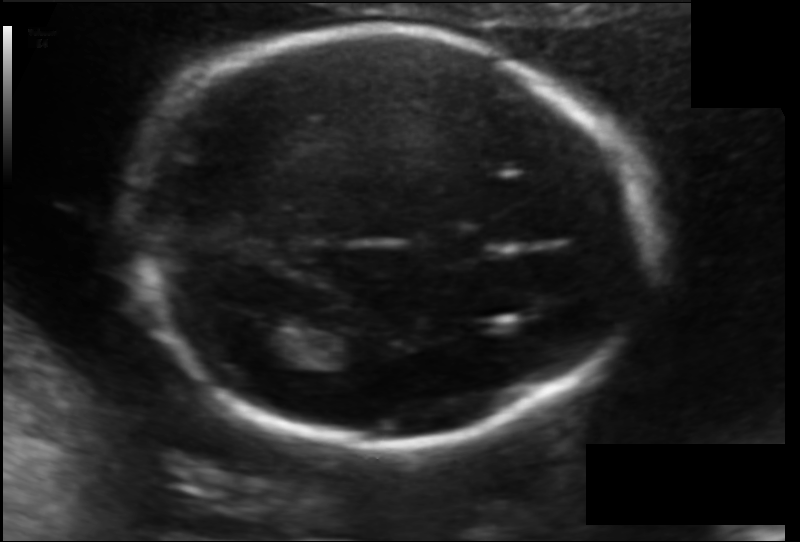
Estimate the fetal head circumference from this 2D ultrasound.

Head circumference: 174.5 mm (image width 91.4 mm).